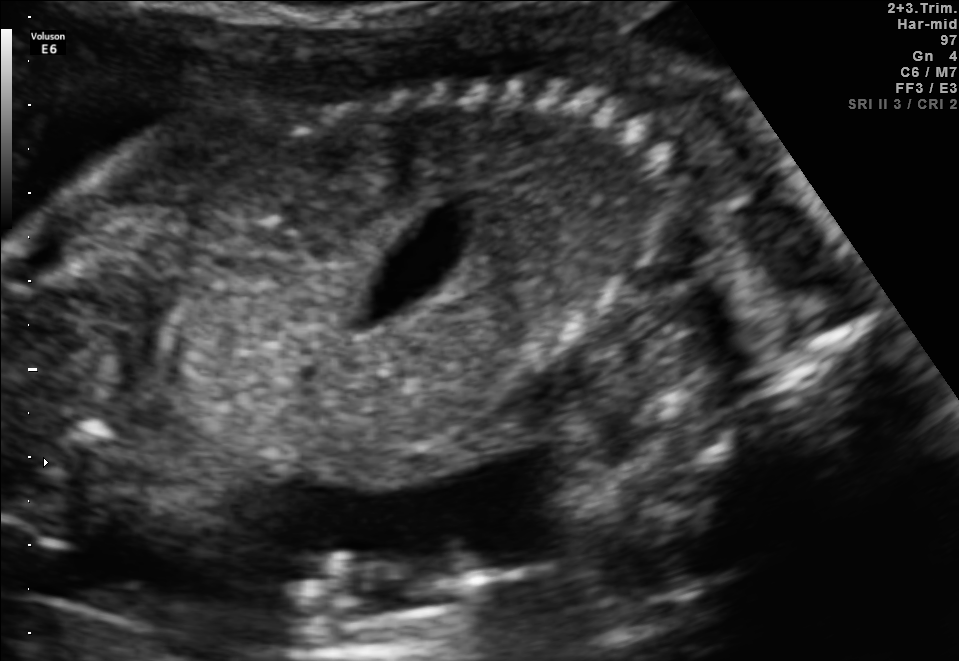
This is a 2D ultrasound frame. Does it show fetal abdomen, fetal brain, fetal femur, fetal thorax, maternal cervix, or other? If it's fetal brain and one of the three standard brain planes (trans-thalamic, trans-cerebellum, trans-ventricular), name which.

Other